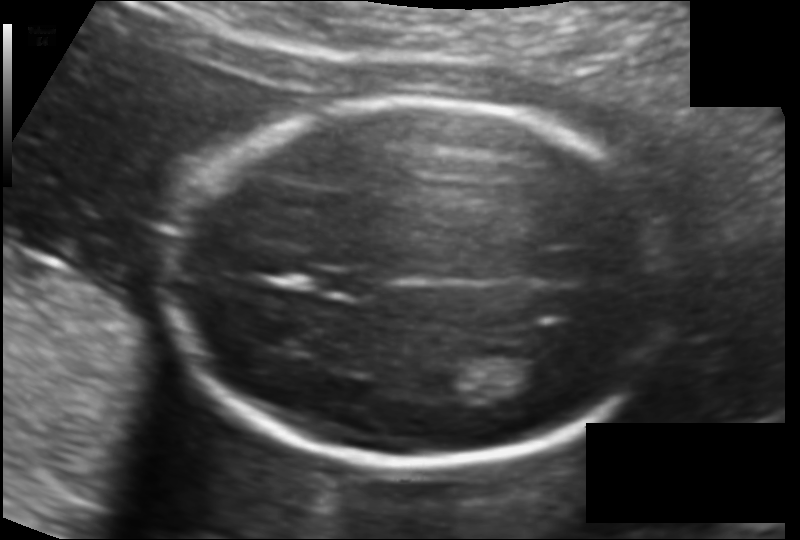
In this fetal head ultrasound, give the bounding box of the cavum septum pellucidum. Image width: 97.1 mm.

[312,267,373,298]